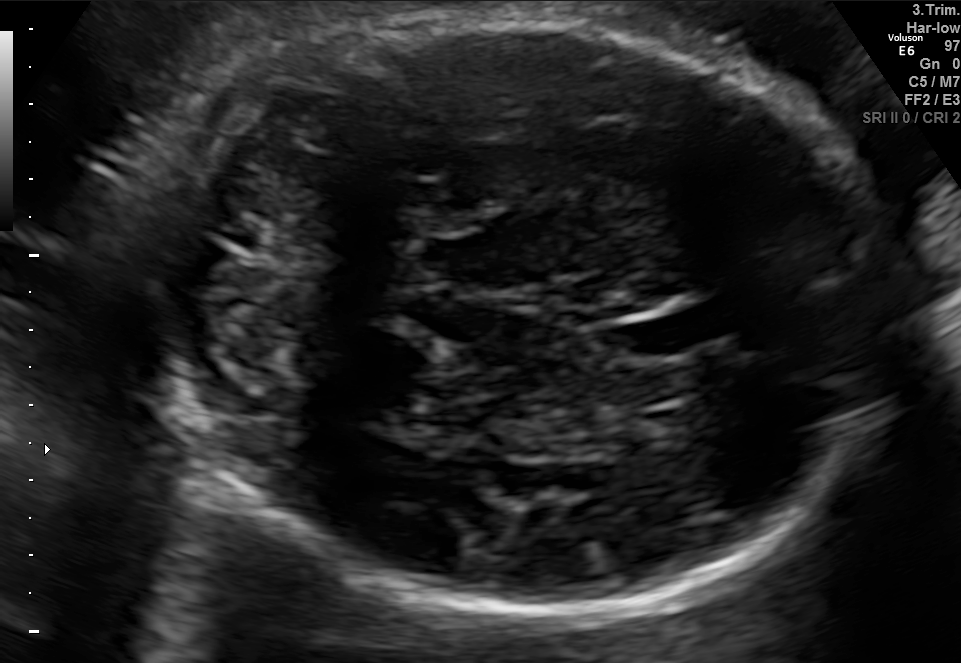
This is a 2D ultrasound frame. Does it show fetal abdomen, fetal brain, fetal femur, fetal thorax, maternal cervix, or other? If it's fetal brain and one of the three standard brain planes (trans-thalamic, trans-cerebellum, trans-ventricular), name which.

Fetal brain (trans-cerebellum plane)